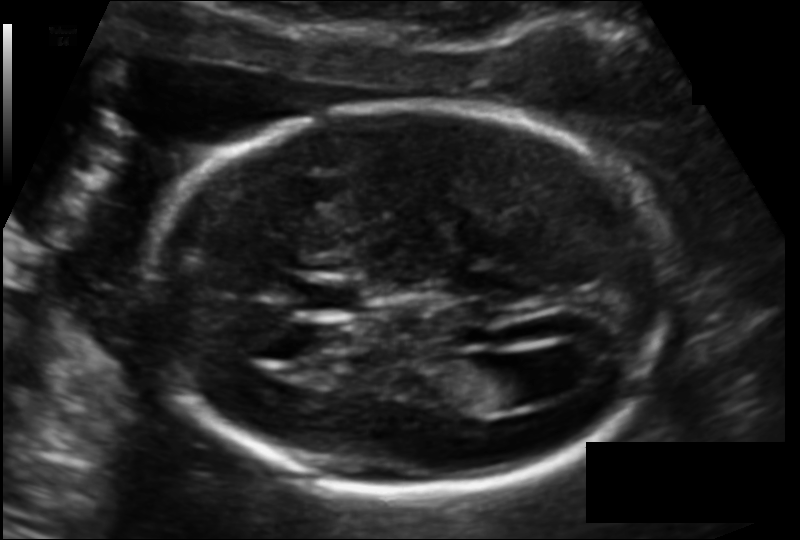
In this fetal head ultrasound, give the bounding box of the fetal head. Image width: 94.5 mm.

[147,105,668,491]